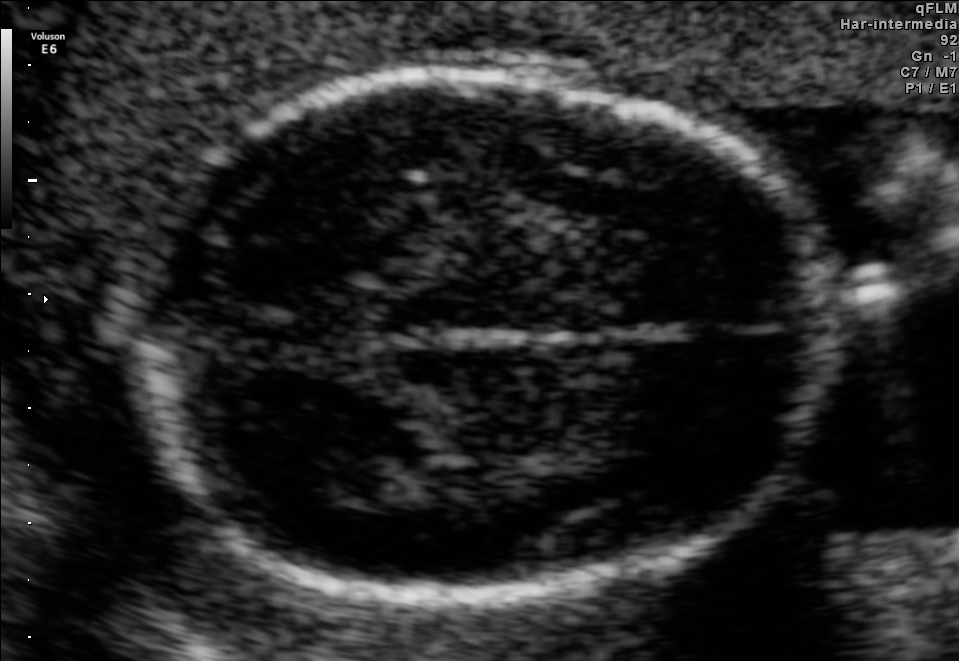
Fetal brain, trans-thalamic plane. Locate the fetal head.

Head: [165,70,822,591]